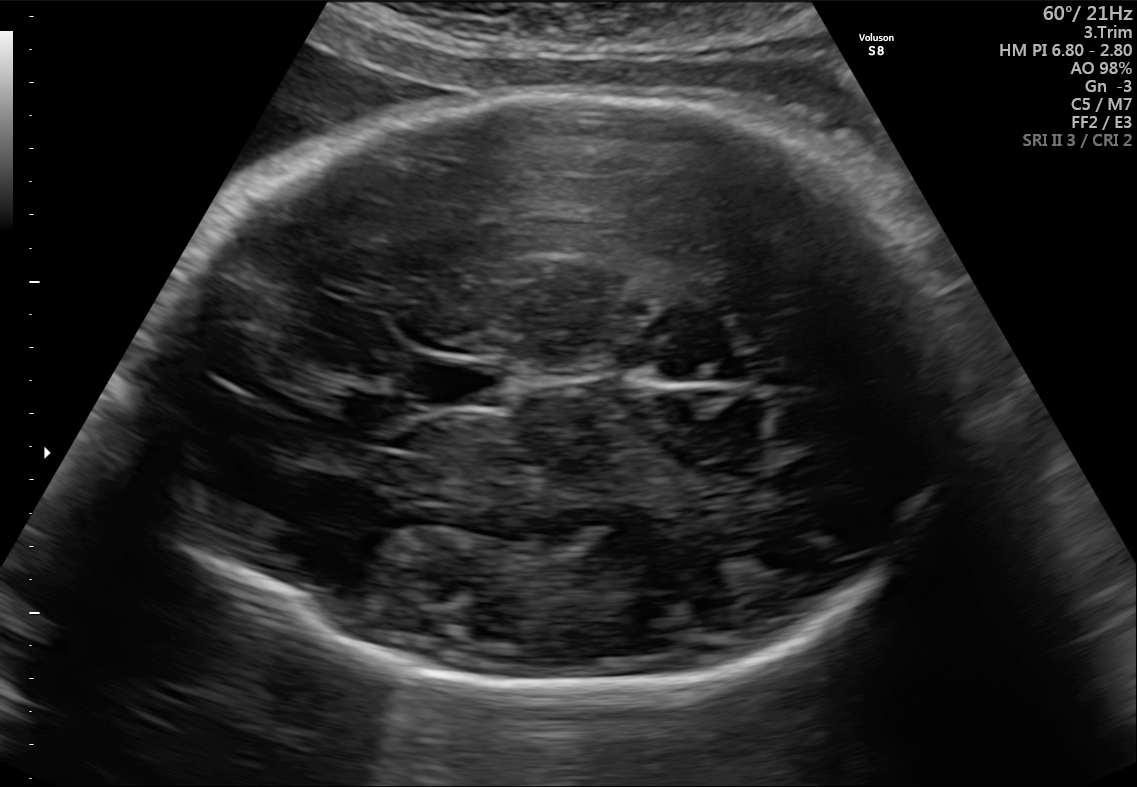
In this fetal brain, trans-thalamic plane, give the bounding box of the fetal head.

[130,92,966,693]